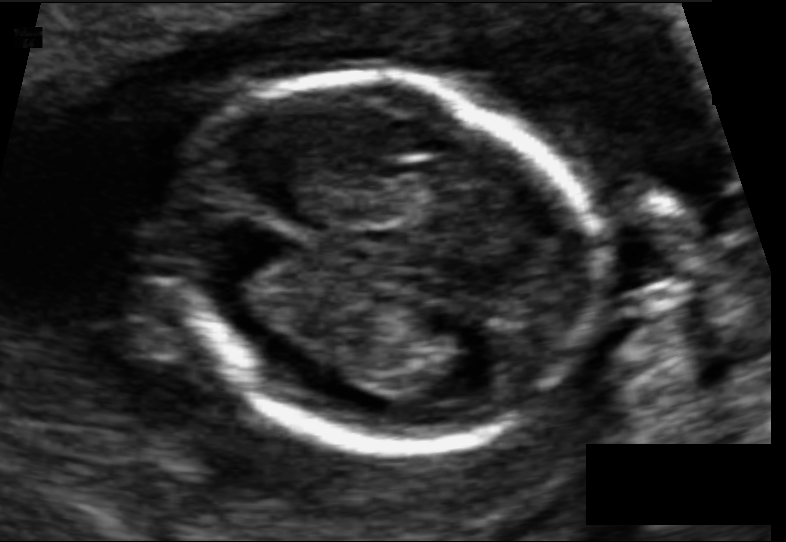
Measure the fetal head circumference shown in this ultrasound image. Image width: 58.4 mm.

Head circumference: 97.1 mm.